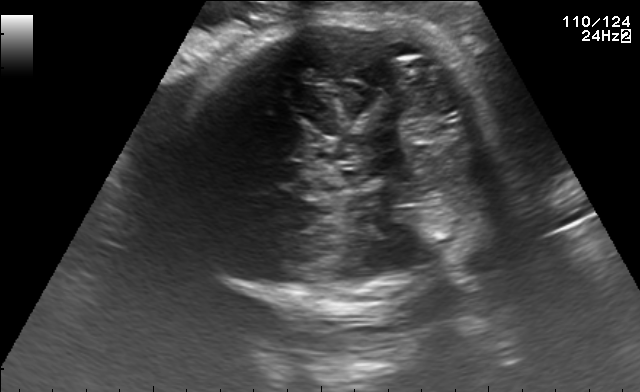
In this fetal brain, trans-thalamic plane, give the bounding box of the fetal head.

[172,17,495,305]